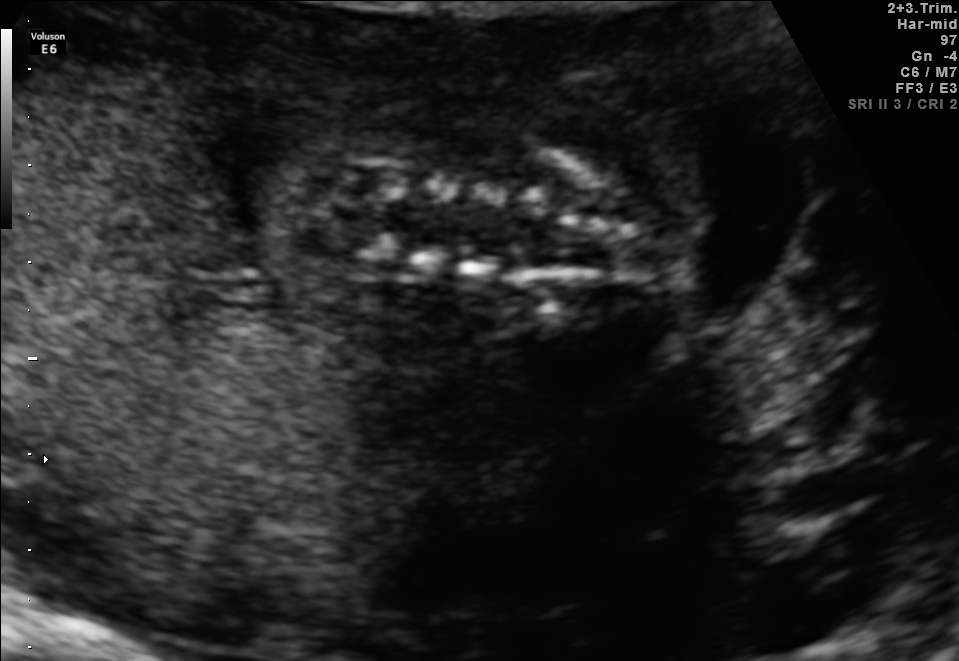
Which standard ultrasound plane is shown: fetal abdomen, fetal brain, fetal femur, fetal thorax, maternal cervix, or other? If it's fetal brain and one of the three standard brain planes (trans-thalamic, trans-cerebellum, trans-ventricular), name which.

Other